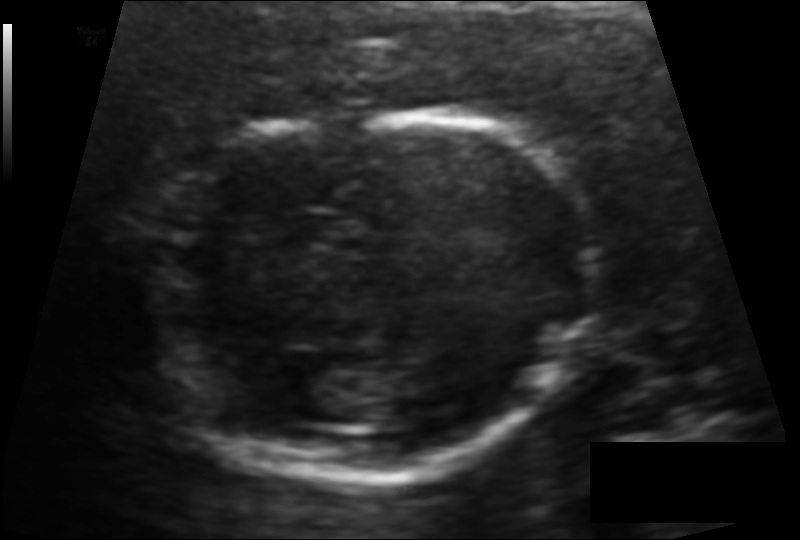
Fetal head ultrasound. Image width: 81.2 mm. Locate the fetal head and, if visible, the cavum septum pellucidum (CSP) and lateral ventricle (LV). Give bounding boxes as [x1,y1,x2,y2].

Head: [148,111,601,478]